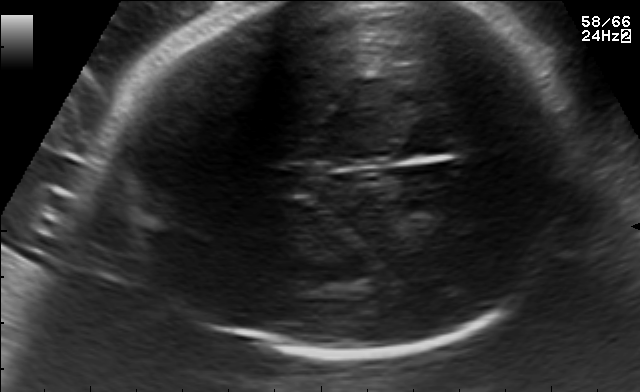
In this fetal brain, trans-thalamic plane, give the bounding box of the cavum septum pellucidum.

[261,166,320,193]